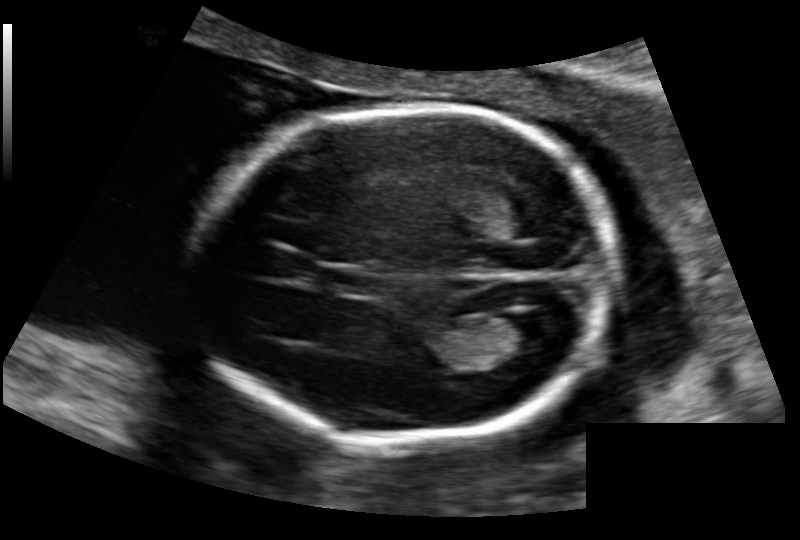
Fetal head ultrasound. Image width: 108.9 mm. Give [x1,y1,x2,y2] bounding boxes for each visible structure among: fetal head, CSP, LV.

Head: [189,108,615,440]
CSP: [325,267,377,297]
Lateral ventricle: [491,311,558,356]